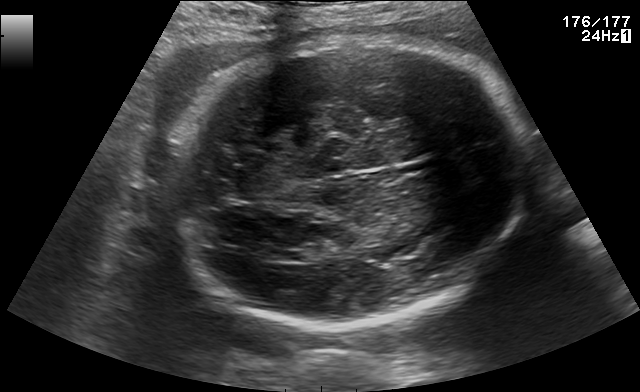
Fetal brain, trans-thalamic plane. Where is the fetal head?

Head bounding box: [164,37,527,321]